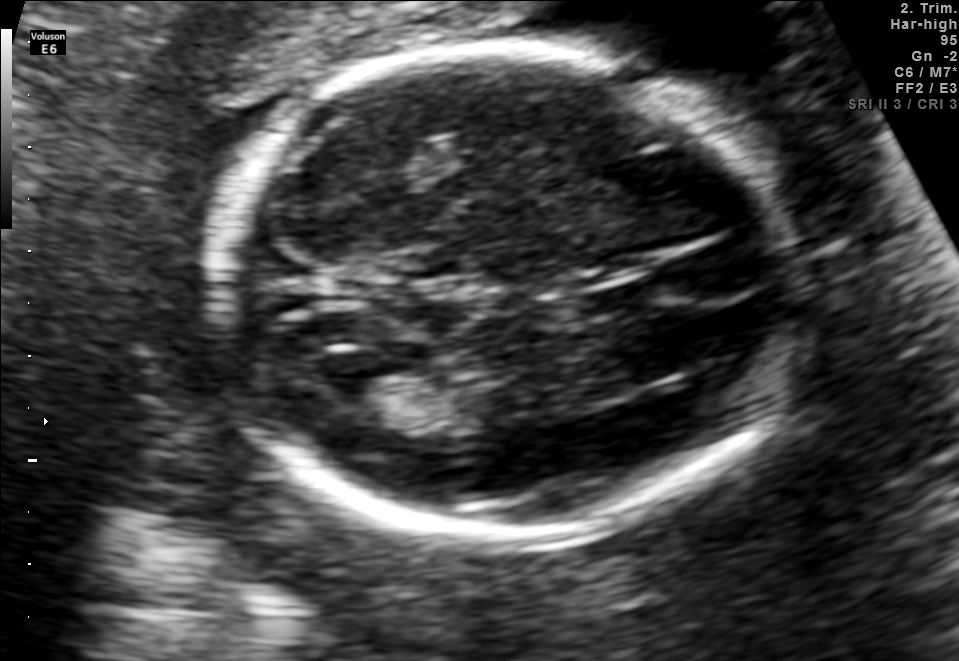
In this fetal brain, trans-ventricular plane, give the bounding box of the cavum septum pellucidum.

[581,270,667,321]